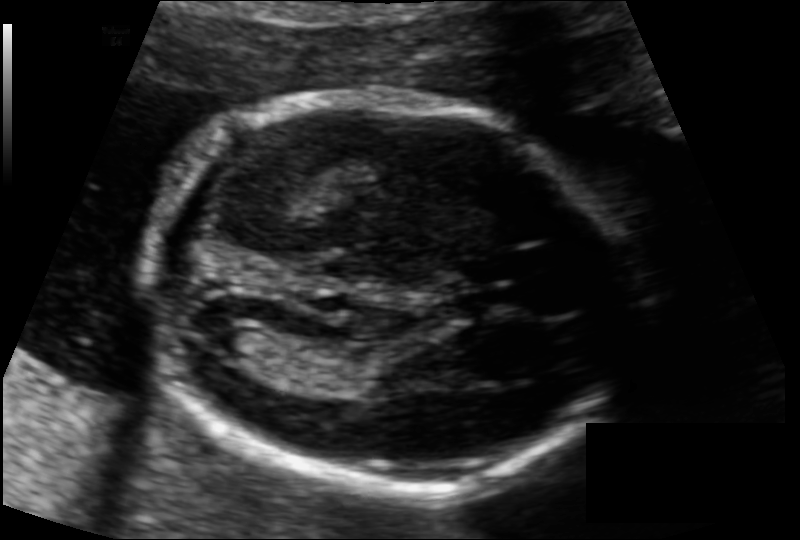
Fetal head ultrasound. Image width: 86.5 mm. Locate the lateral ventricle.

Lateral ventricle: [206,313,272,368]